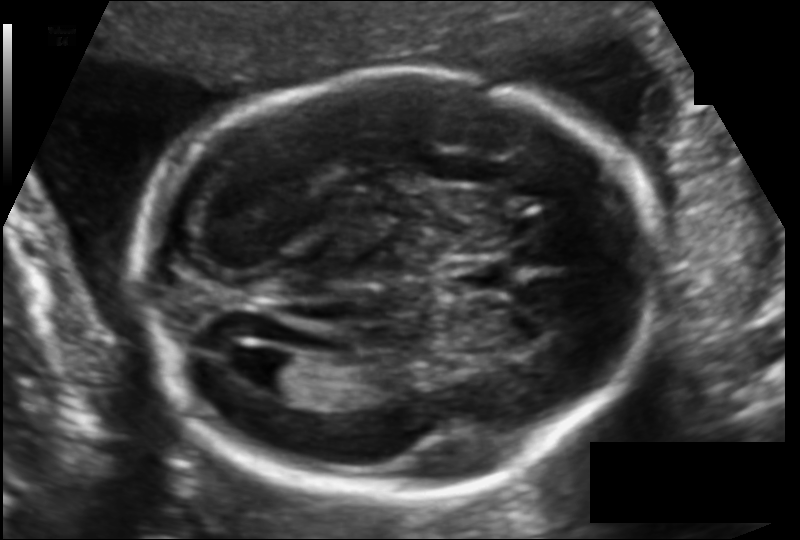
Estimate the fetal head circumference from this 2D ultrasound.

Head circumference: 184.2 mm (image width 97.1 mm).